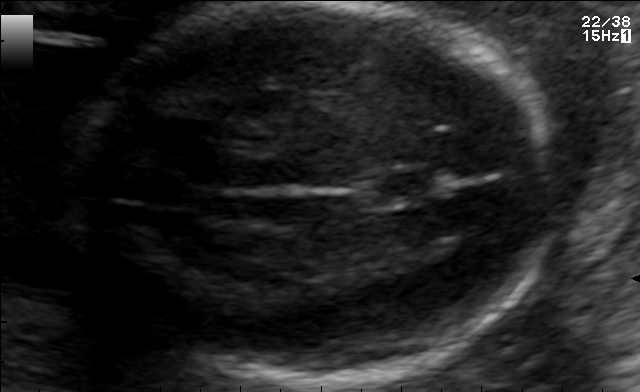
In this fetal brain, trans-thalamic plane, give the bounding box of the fetal head.

[64,4,557,383]